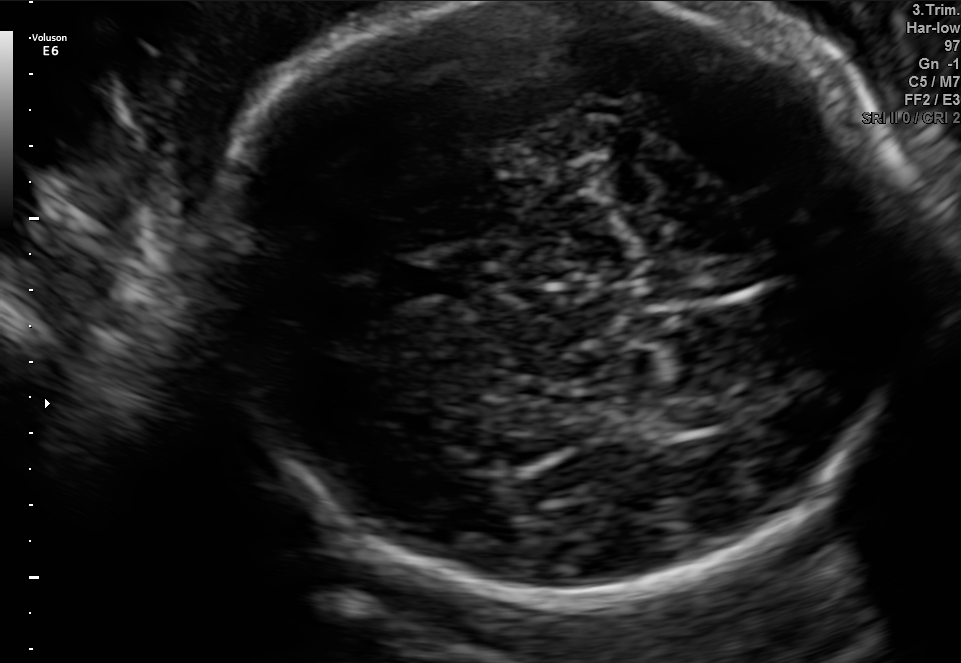
Fetal brain, trans-thalamic plane. Where is the lateral ventricle?

Lateral ventricle bounding box: [654,393,727,439]